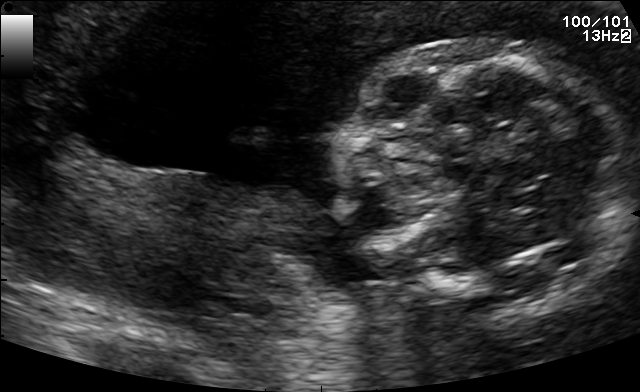
Classify this ultrasound image as one of these — fetal abdomen, fetal brain, fetal femur, fetal thorax, maternal cervix, or other. If it's fetal brain and one of the three standard brain planes (trans-thalamic, trans-cerebellum, trans-ventricular), name which.

Other